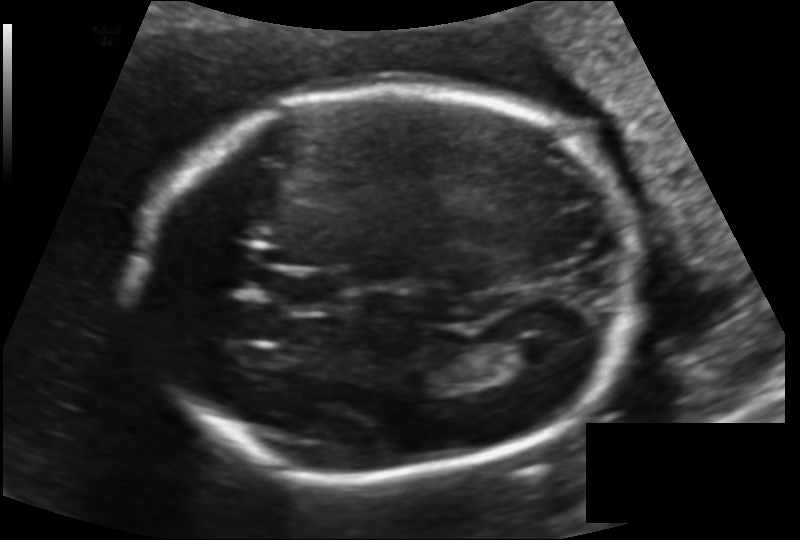
Fetal head ultrasound. Image width: 115.0 mm. Where is the cavum septum pellucidum?

CSP bounding box: [270,270,347,313]